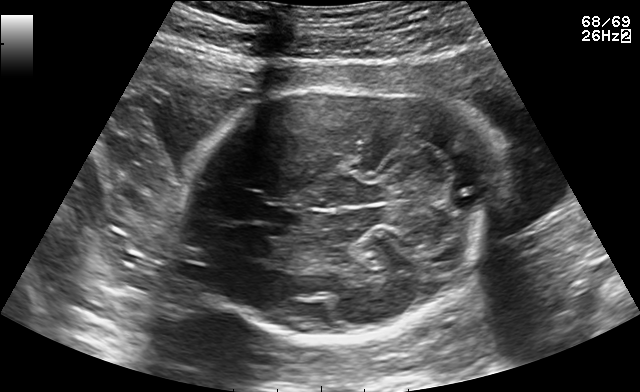
Fetal brain, trans-cerebellum plane. Give [x1,y1,x2,y2] bounding boxes for each visible structure among: fetal head, CSP, LV.

Head: [177,78,507,337]